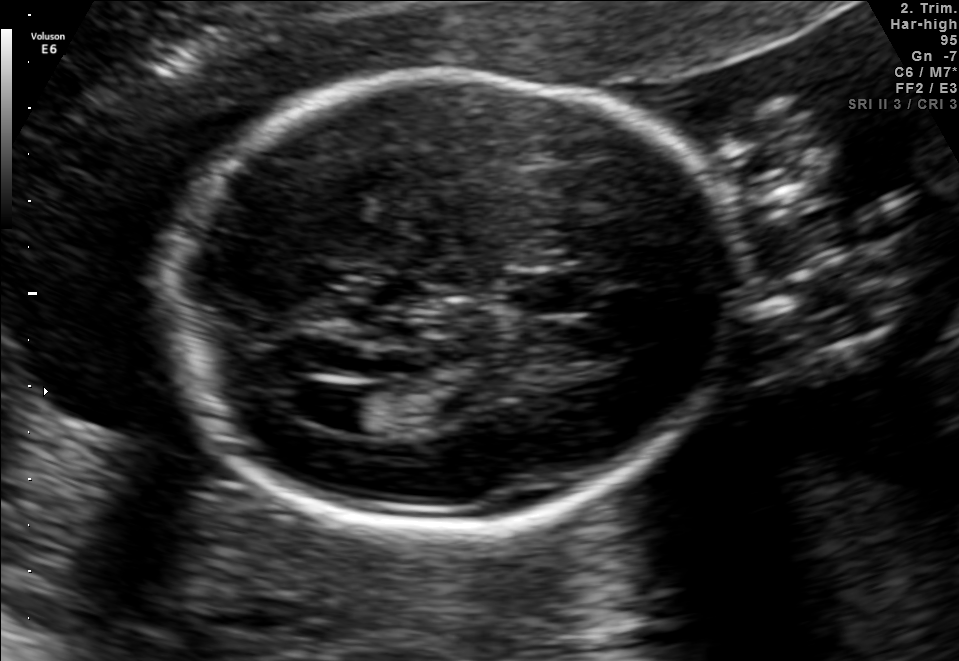
In this fetal brain, trans-ventricular plane, give the bounding box of the fetal head.

[157,64,754,537]